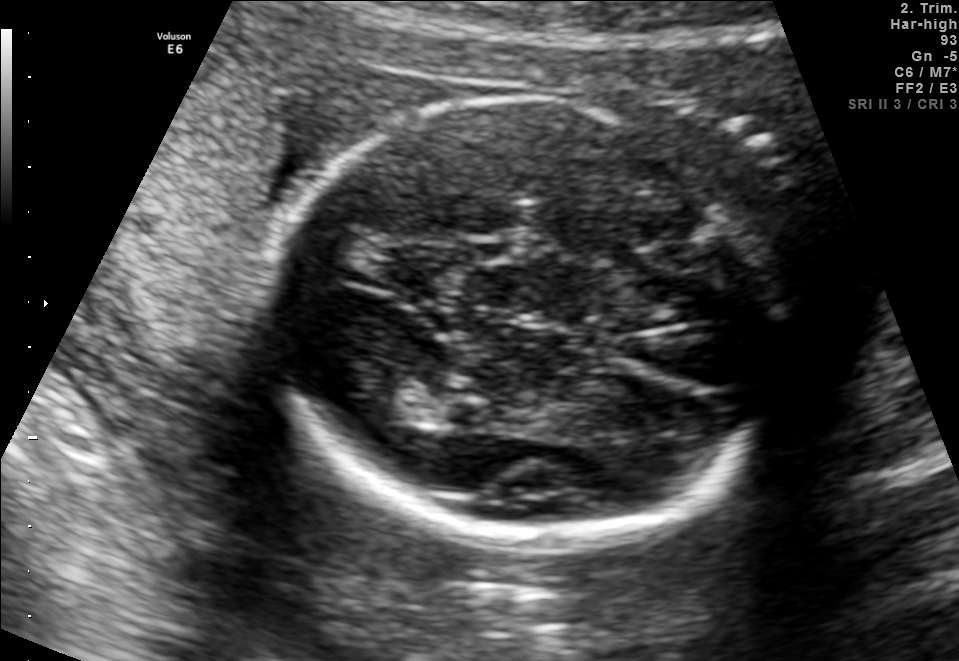
Fetal brain, trans-thalamic plane. Where is the fetal head?

Head bounding box: [259,97,802,540]